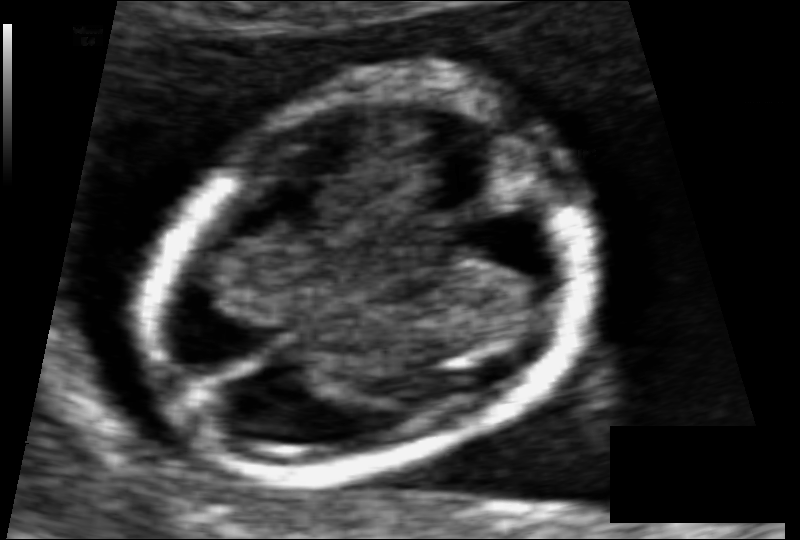
In this fetal head ultrasound, give bounding boxes for the head outline, cavum septum pellucidum (CSP), and lateral ventricle (LV), where visible. Image width: 49.2 mm.

Head: [143,87,586,477]